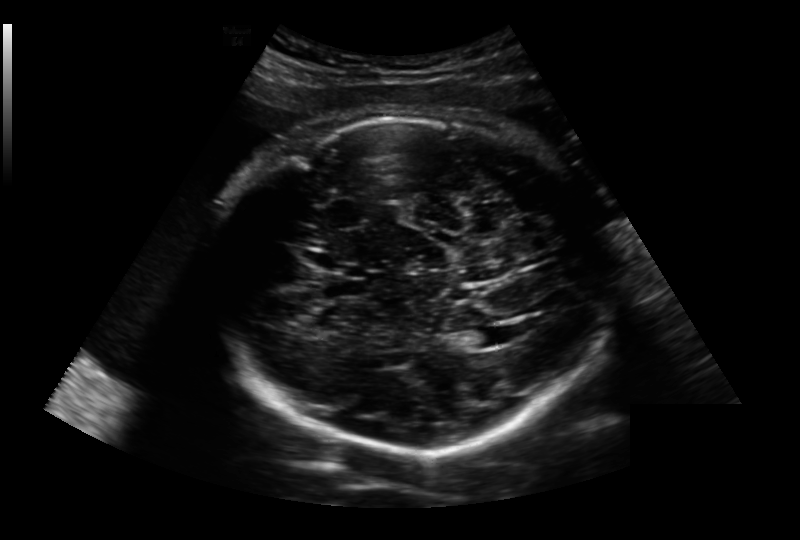
In this fetal head ultrasound, give the bounding box of the fetal head. Image width: 188.7 mm.

[208,115,609,454]